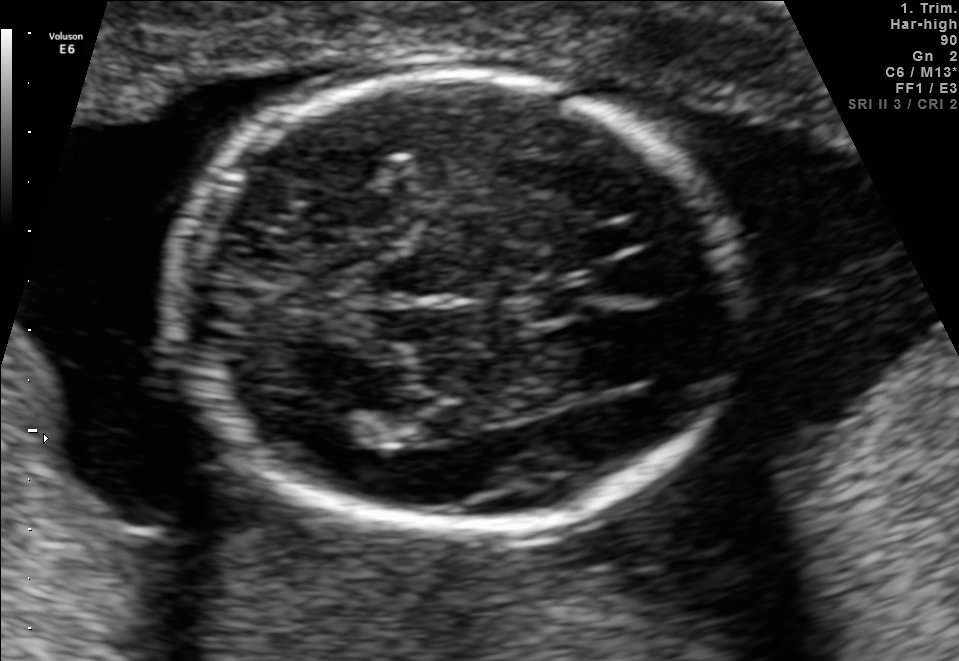
In this fetal brain, trans-thalamic plane, give bounding boxes for the head outline, cavum septum pellucidum (CSP), and lateral ventricle (LV), where visible.

Head: [168,75,739,526]
CSP: [525,275,593,324]
Lateral ventricle: [312,409,395,447]